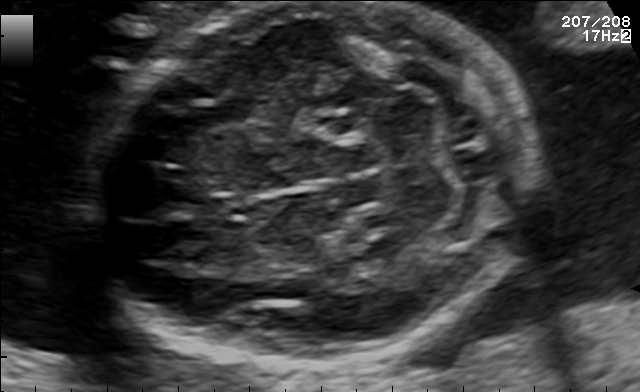
Fetal brain, trans-cerebellum plane. Where is the fetal head?

Head bounding box: [94,2,523,364]